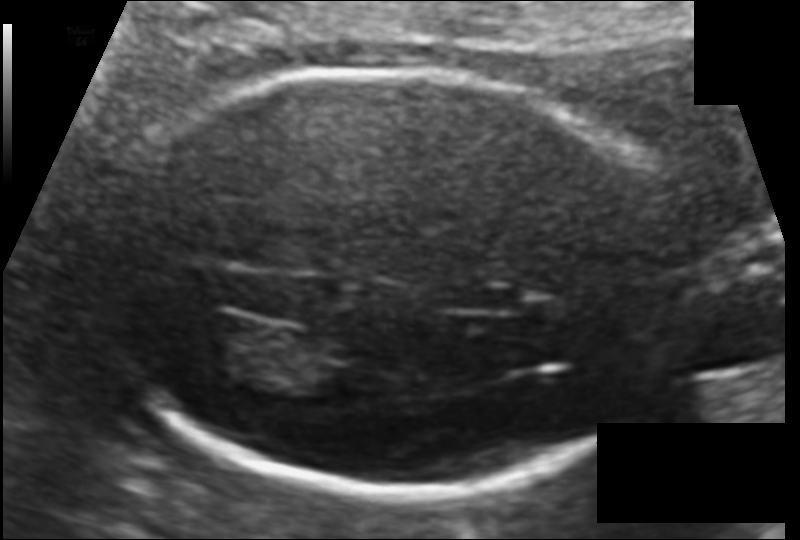
What is the fetal head circumference? Image width is 82.9 mm.

169.9 mm